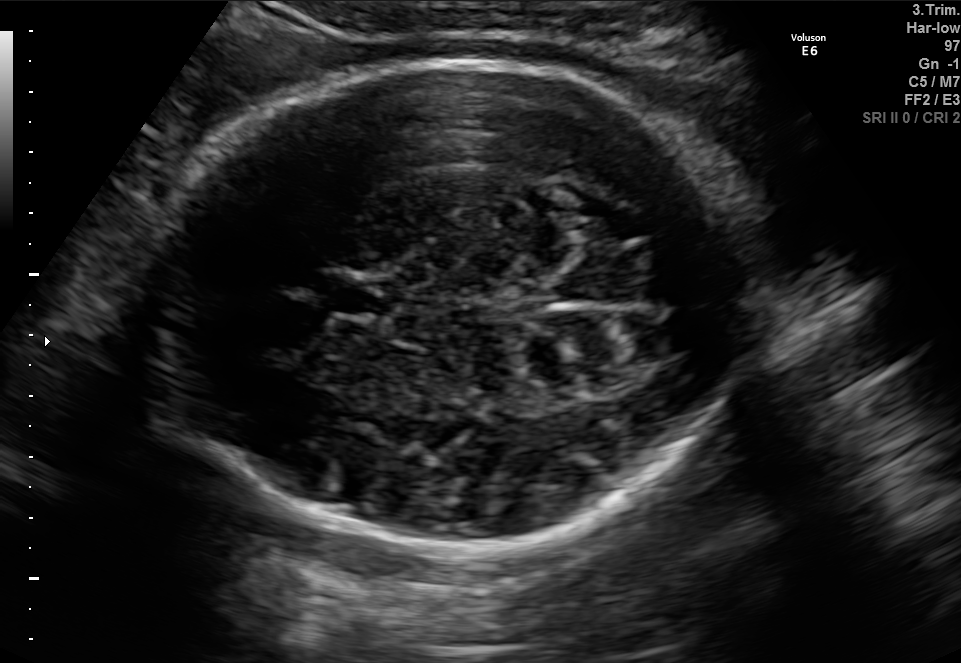
In this fetal brain, trans-thalamic plane, give the bounding box of the cavum septum pellucidum.

[320,278,383,319]